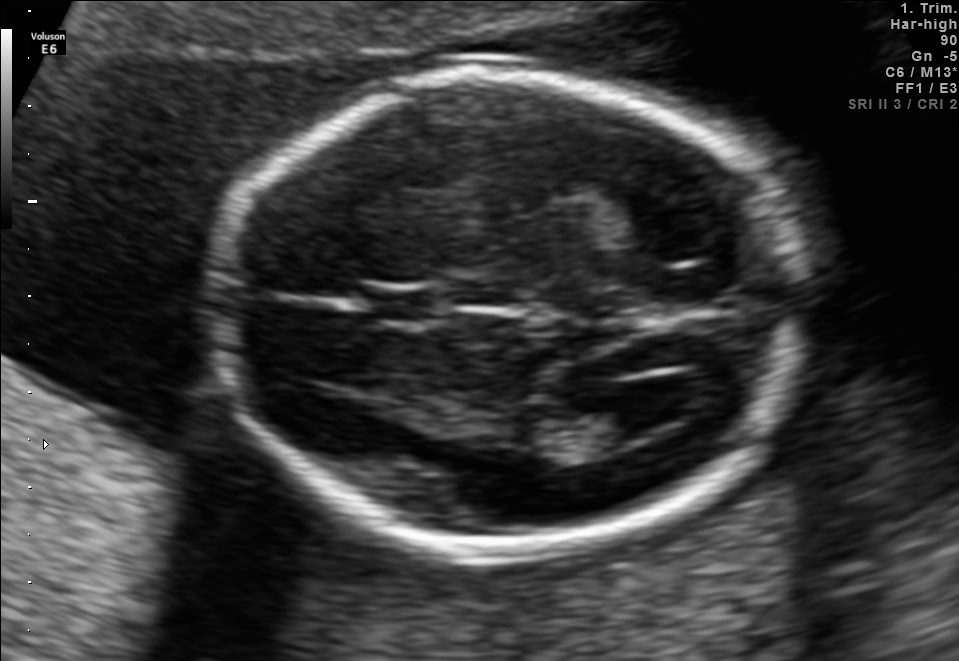
Fetal brain, trans-ventricular plane. Locate the fetal head.

Head: [197,57,828,566]